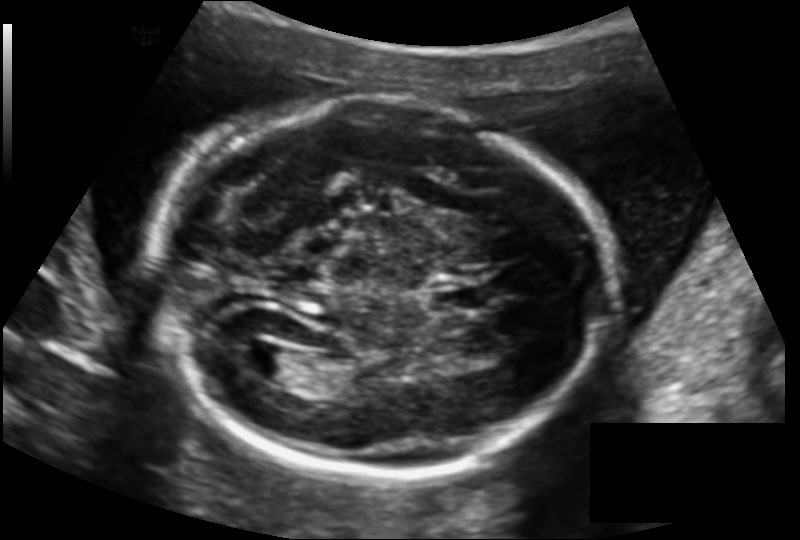
What is the fetal head circumference? Image width is 116.1 mm.

197.7 mm